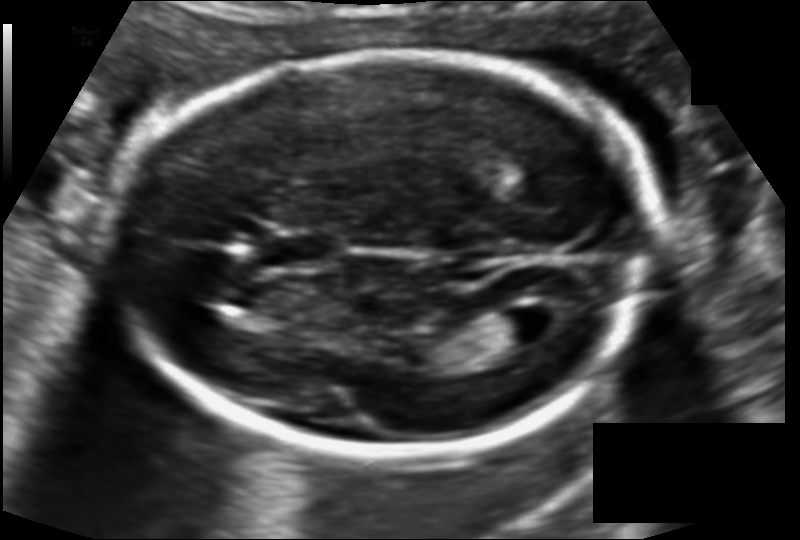
Fetal head ultrasound. Image width: 92.2 mm. Locate the cavum septum pellucidum.

CSP: [269,233,331,266]